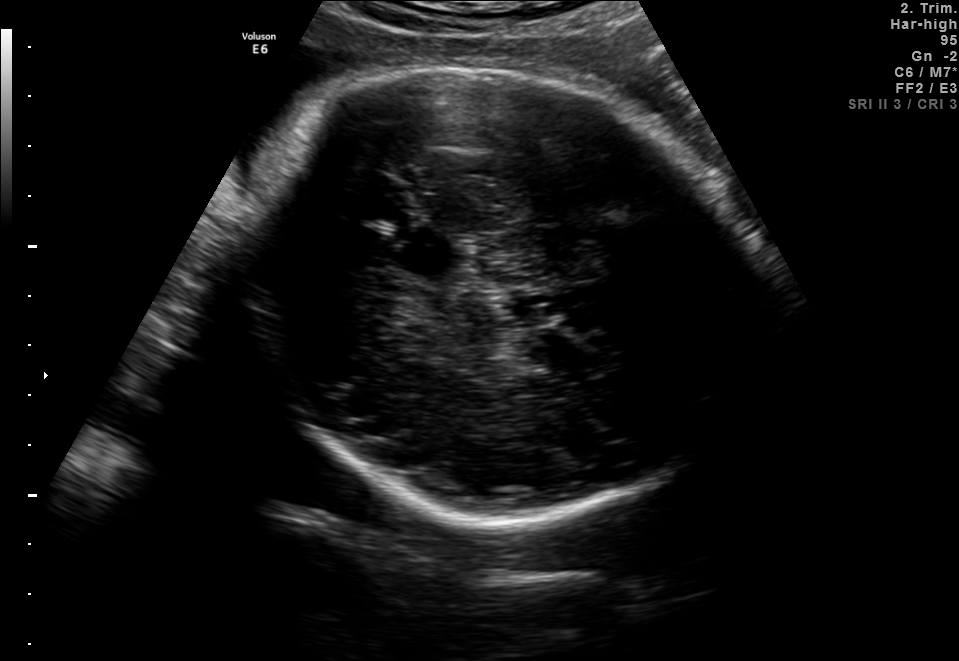
Fetal brain, trans-thalamic plane. Locate the fetal head.

Head: [227,65,764,522]